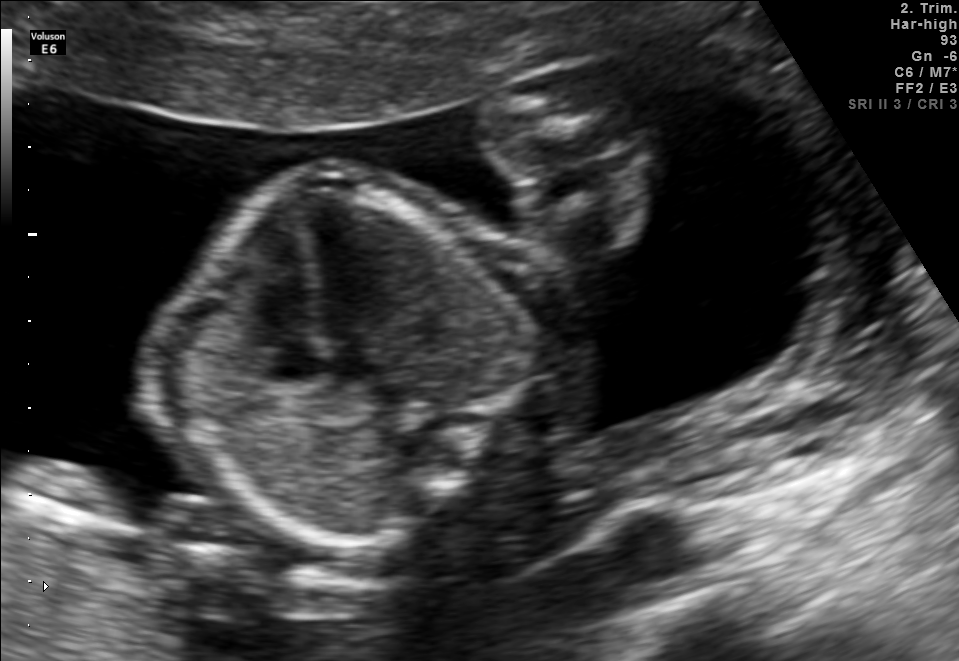
Which standard ultrasound plane is shown: fetal abdomen, fetal brain, fetal femur, fetal thorax, maternal cervix, or other? If it's fetal brain and one of the three standard brain planes (trans-thalamic, trans-cerebellum, trans-ventricular), name which.

Fetal thorax